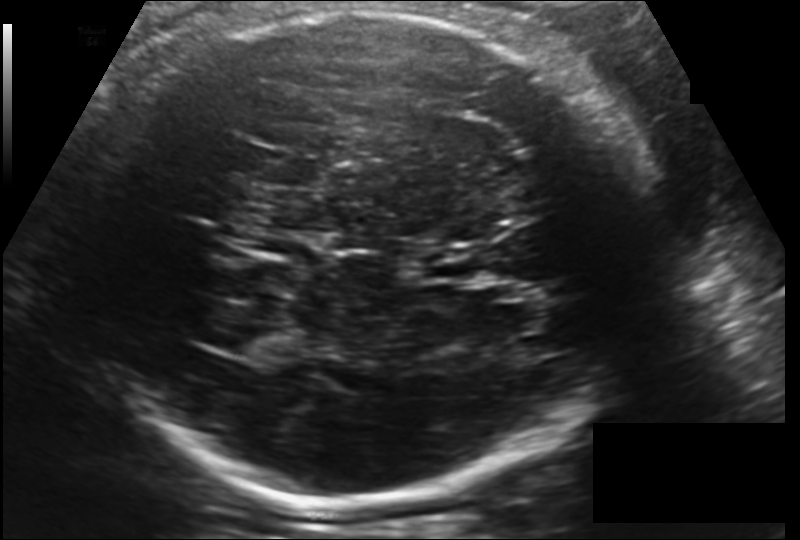
In this fetal head ultrasound, give the bounding box of the lateral ventricle. Image width: 145.0 mm.

[212,316,279,364]